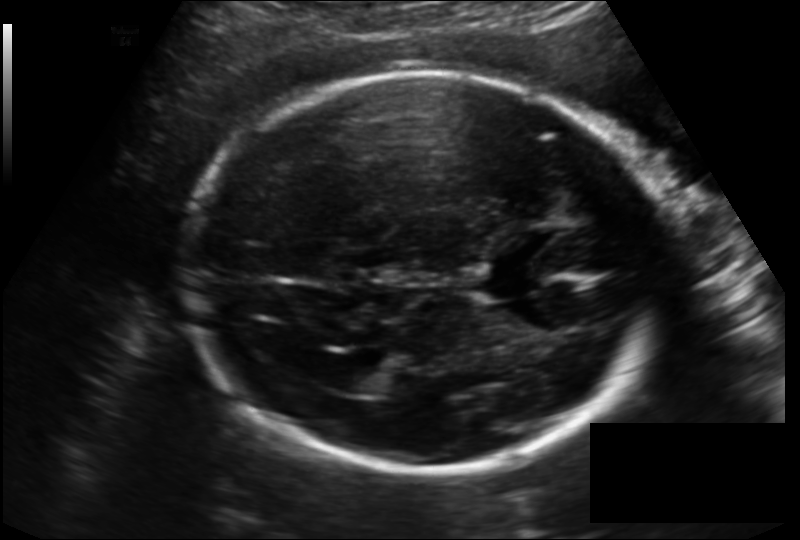
Measure the fetal head circumference shown in this ultrasound image. Image width: 133.1 mm.

Head circumference: 234.9 mm.